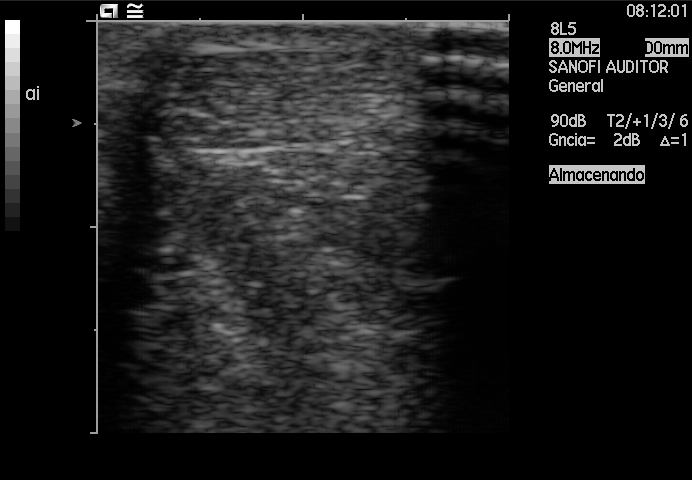
This is a 2D ultrasound frame. Does it show fetal abdomen, fetal brain, fetal femur, fetal thorax, maternal cervix, or other? If it's fetal brain and one of the three standard brain planes (trans-thalamic, trans-cerebellum, trans-ventricular), name which.

Other